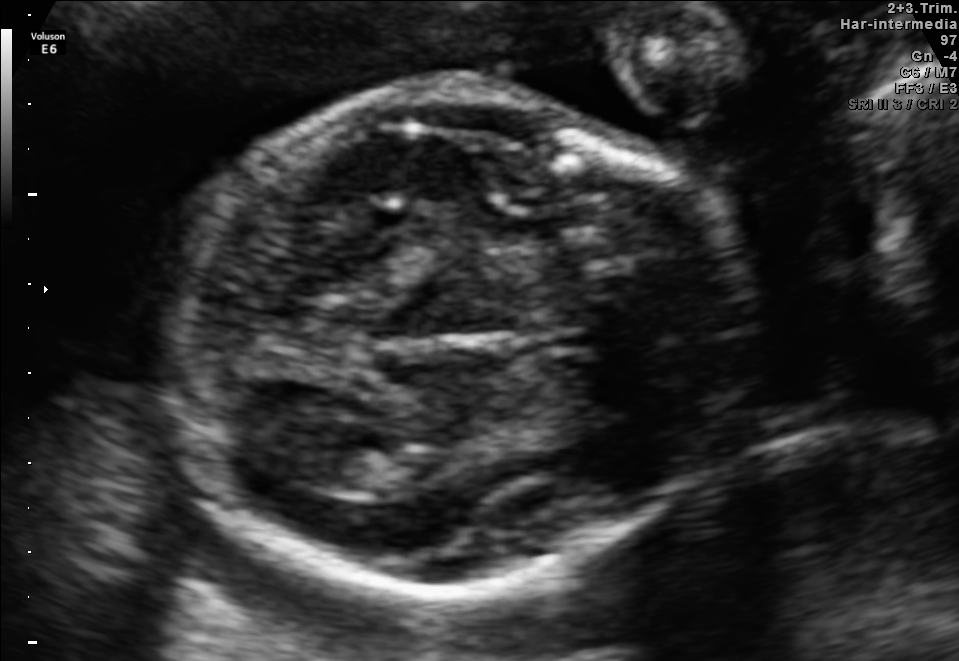
In this fetal brain, trans-thalamic plane, give bounding boxes for the head outline, cavum septum pellucidum (CSP), and lateral ventricle (LV), where visible.

Head: [161,90,758,601]
Lateral ventricle: [304,439,393,496]